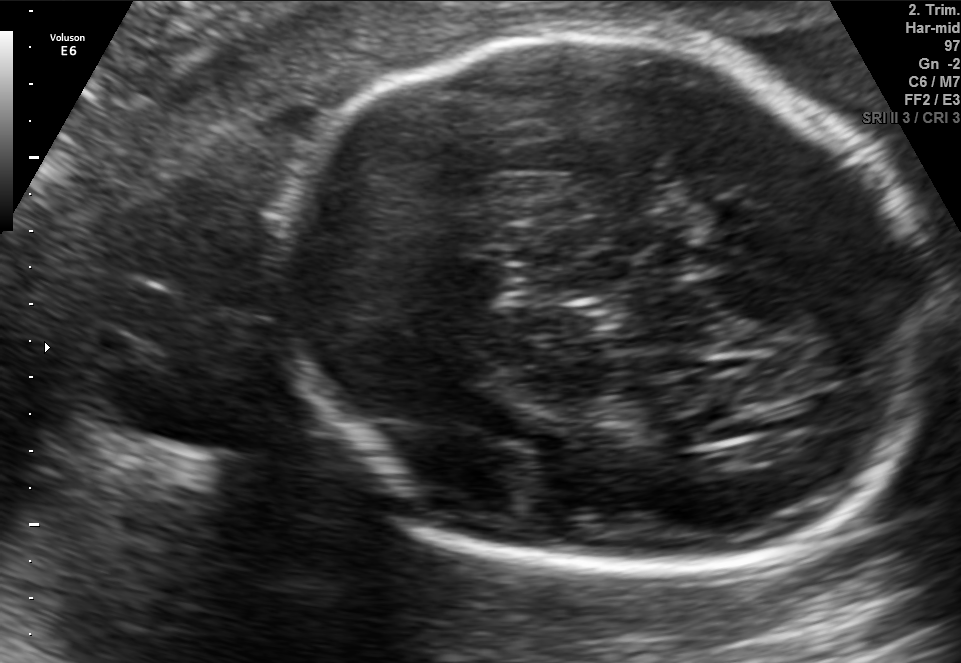
In this fetal brain, trans-thalamic plane, give the bounding box of the fetal head.

[280,34,934,581]